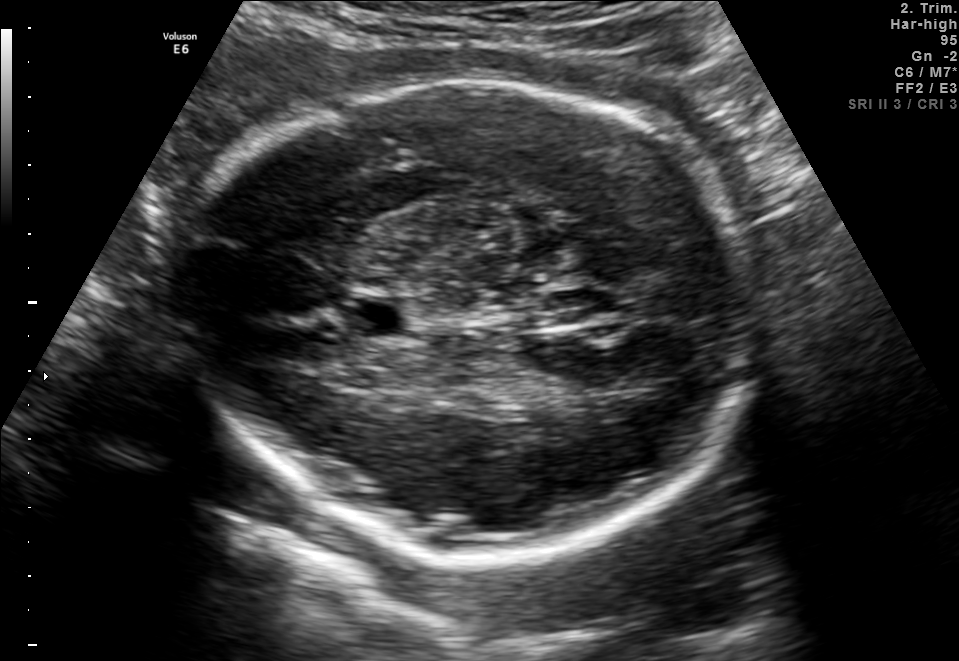
Fetal brain, trans-thalamic plane. Locate the cavum septum pellucidum.

CSP: [351,297,407,338]